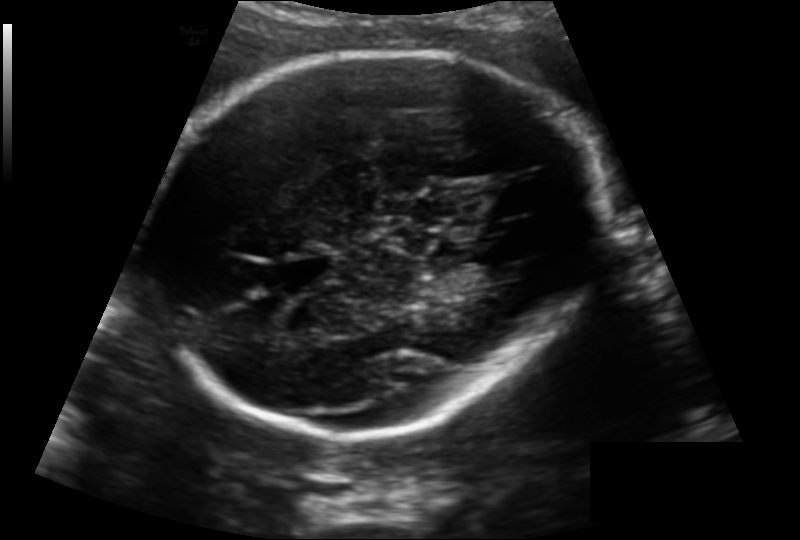
Fetal head ultrasound. Image width: 130.3 mm. Locate the fetal head and, if visible, the cavum septum pellucidum (CSP) and lateral ventricle (LV). Give bounding boxes as [x1,y1,x2,y2].

Head: [147,47,596,435]
CSP: [272,247,340,296]